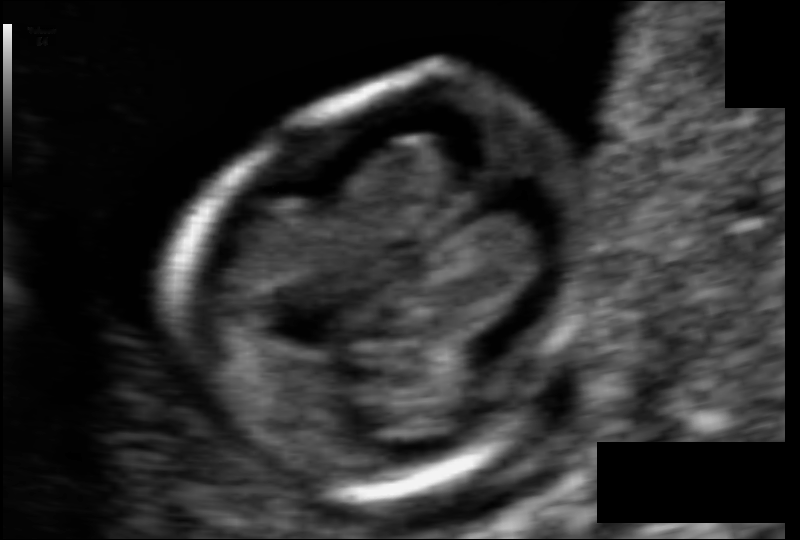
Fetal head ultrasound. Image width: 44.1 mm. Locate the fetal head and, if visible, the cavum septum pellucidum (CSP) and lateral ventricle (LV). Give bounding boxes as [x1,y1,x2,y2].

Head: [180,79,601,490]